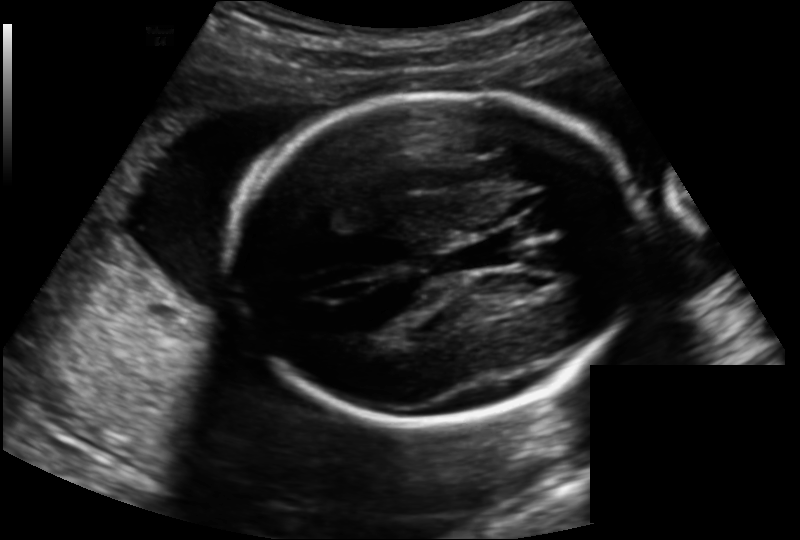
What is the fetal head circumference? Image width is 130.7 mm.

196.5 mm